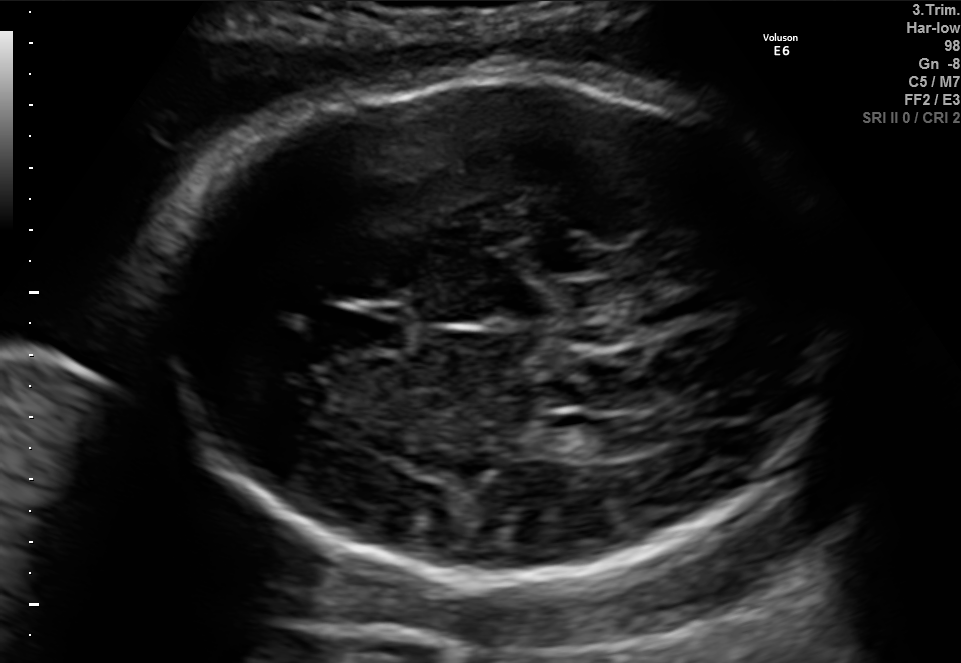
Fetal brain, trans-ventricular plane. Locate the lateral ventricle.

Lateral ventricle: [588,407,677,460]